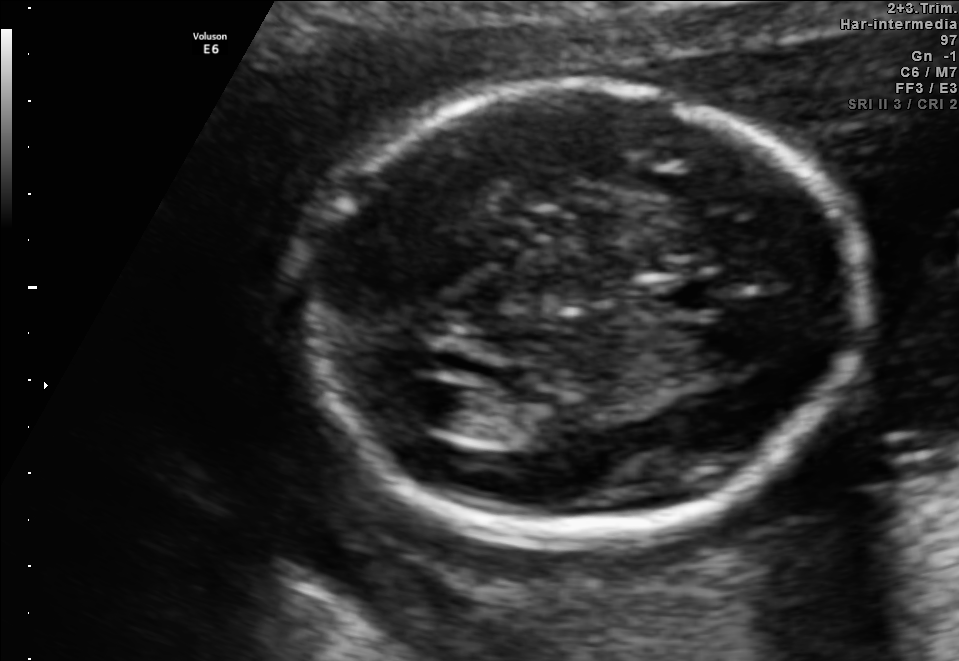
In this fetal brain, trans-ventricular plane, give the bounding box of the fetal head.

[279,72,876,553]